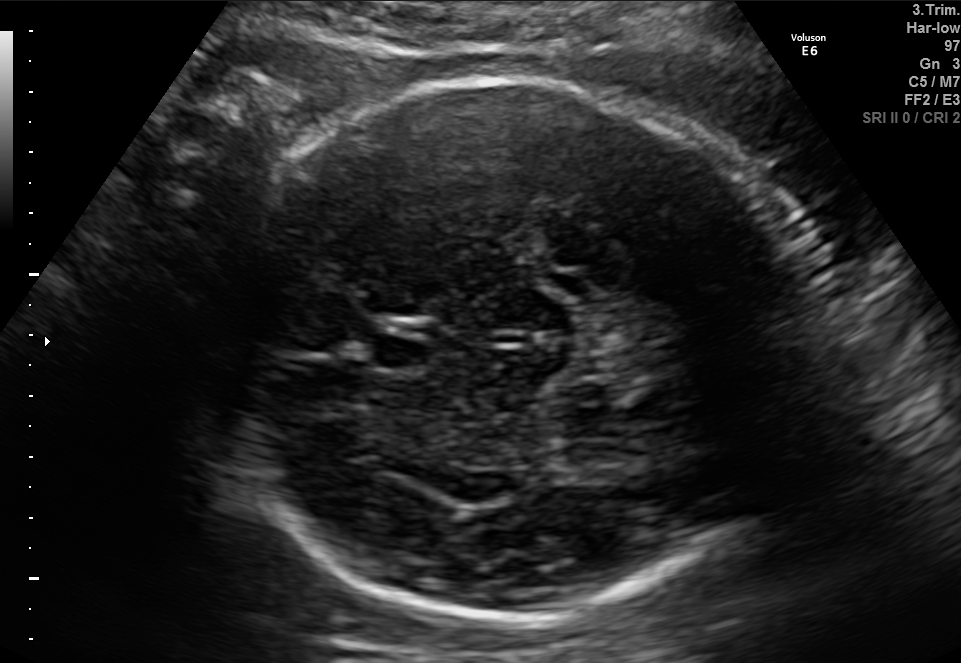
In this fetal brain, trans-thalamic plane, give the bounding box of the fetal head.

[192,76,809,619]